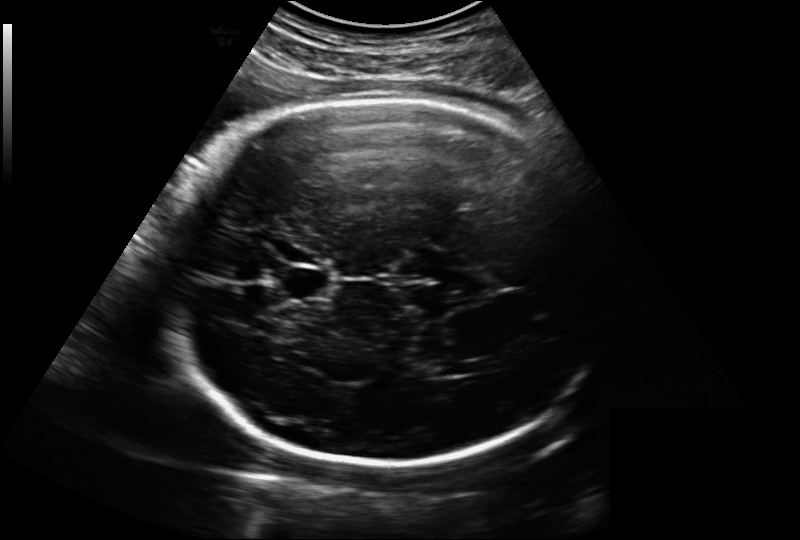
In this fetal head ultrasound, give bounding boxes for the head outline, cavum septum pellucidum (CSP), and lateral ventricle (LV), where visible. Image width: 176.5 mm.

Head: [156,97,614,464]
CSP: [277,263,335,303]
Lateral ventricle: [433,360,464,377]